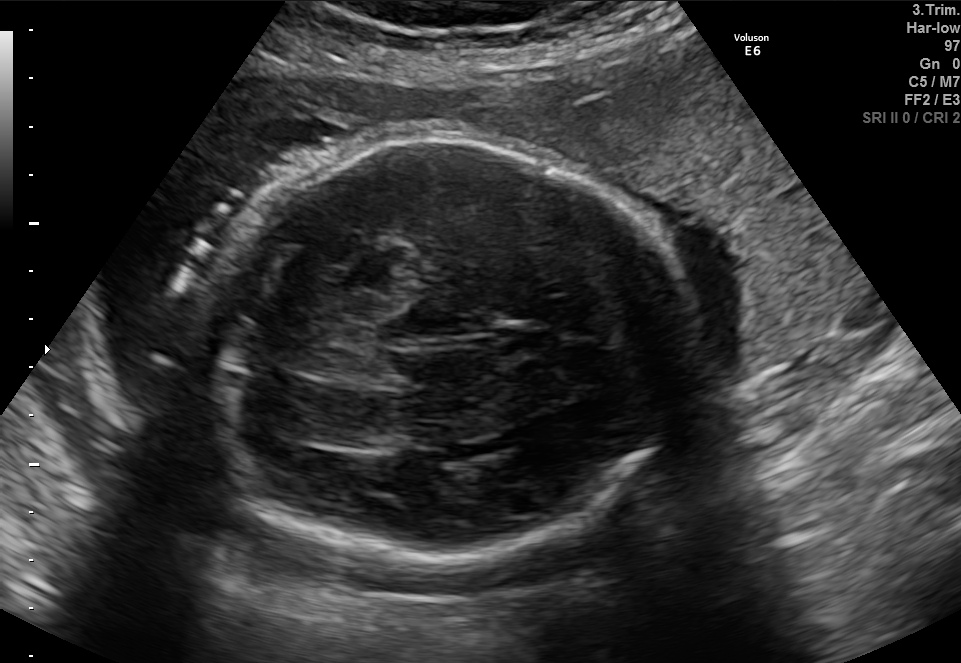
In this fetal brain, trans-thalamic plane, give bounding boxes for the head outline, cavum septum pellucidum (CSP), and lateral ventricle (LV), where visible.

Head: [212,136,690,557]